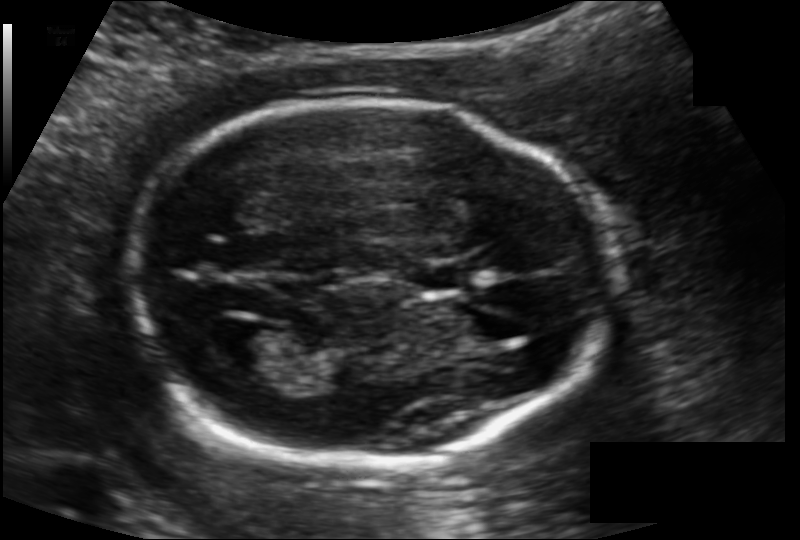
Fetal head ultrasound. Image width: 96.5 mm. Give [x1,y1,x2,y2] bounding boxes for each visible structure among: fetal head, CSP, LV.

Head: [127,101,615,463]
CSP: [416,261,468,292]
Lateral ventricle: [211,322,286,378]